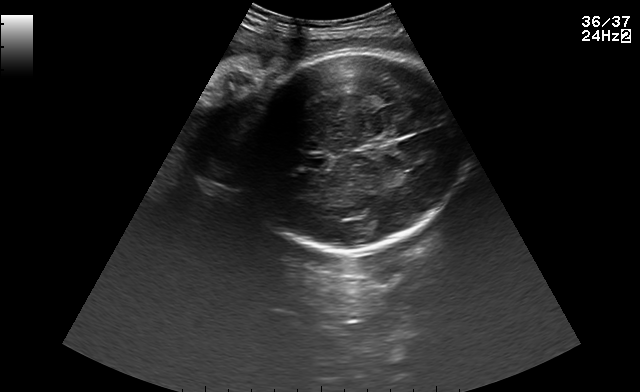
Fetal brain, trans-thalamic plane. Locate the fetal head.

Head: [244,52,462,255]